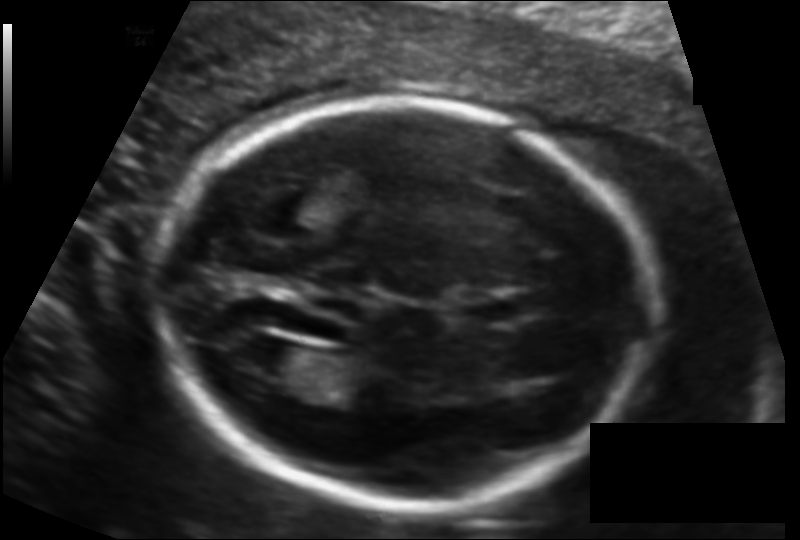
Fetal head ultrasound. Image width: 98.9 mm. Where is the lateral ventricle?

Lateral ventricle bounding box: [233,334,308,385]